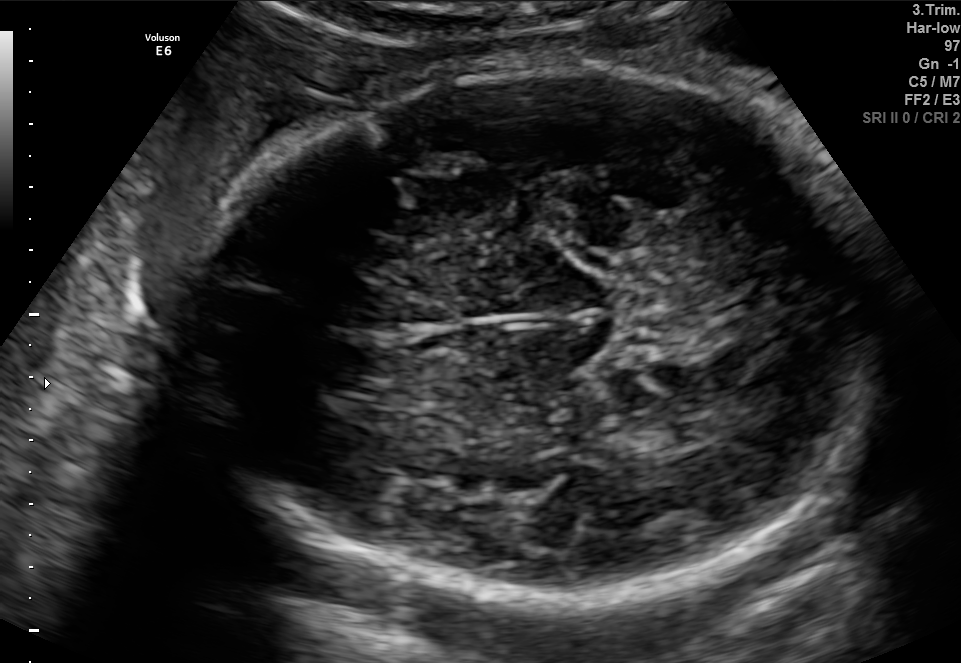
In this fetal brain, trans-thalamic plane, give the bounding box of the fetal head.

[182,60,875,597]